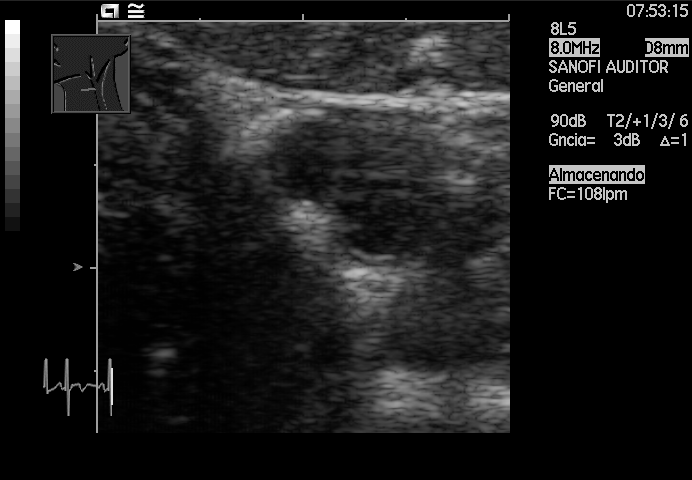
Which standard ultrasound plane is shown: fetal abdomen, fetal brain, fetal femur, fetal thorax, maternal cervix, or other? If it's fetal brain and one of the three standard brain planes (trans-thalamic, trans-cerebellum, trans-ventricular), name which.

Other